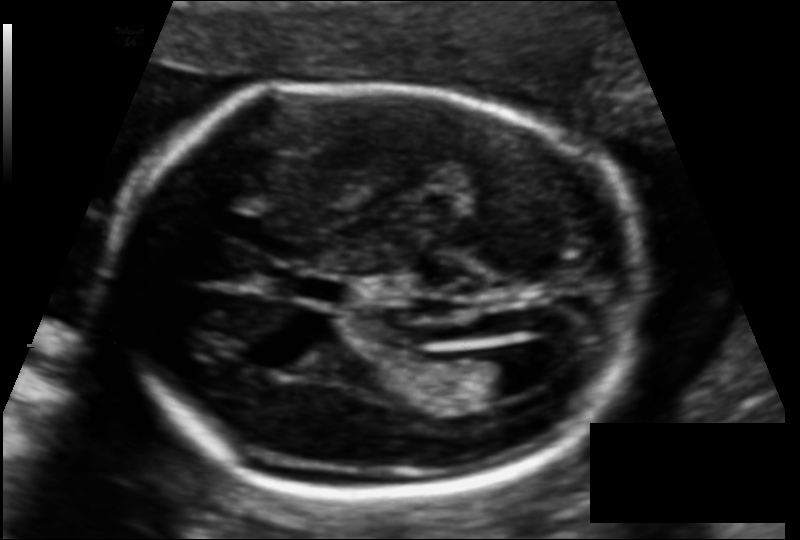
Estimate the fetal head circumference from this 2D ultrasound. Image width: 92.4 mm.

Head circumference: 177.0 mm.